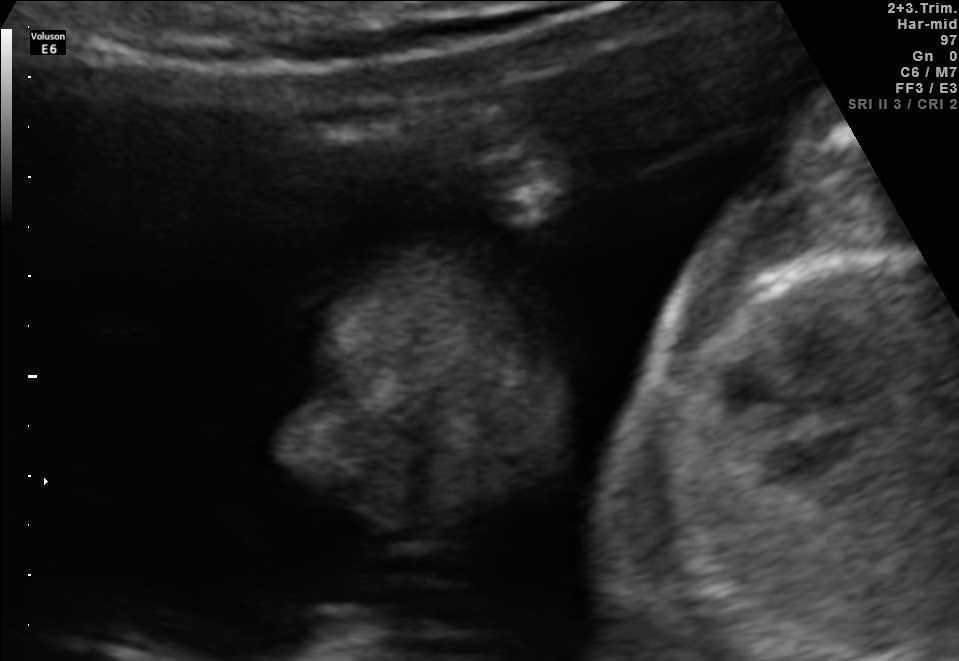
This is a 2D ultrasound frame. Does it show fetal abdomen, fetal brain, fetal femur, fetal thorax, maternal cervix, or other? If it's fetal brain and one of the three standard brain planes (trans-thalamic, trans-cerebellum, trans-ventricular), name which.

Other